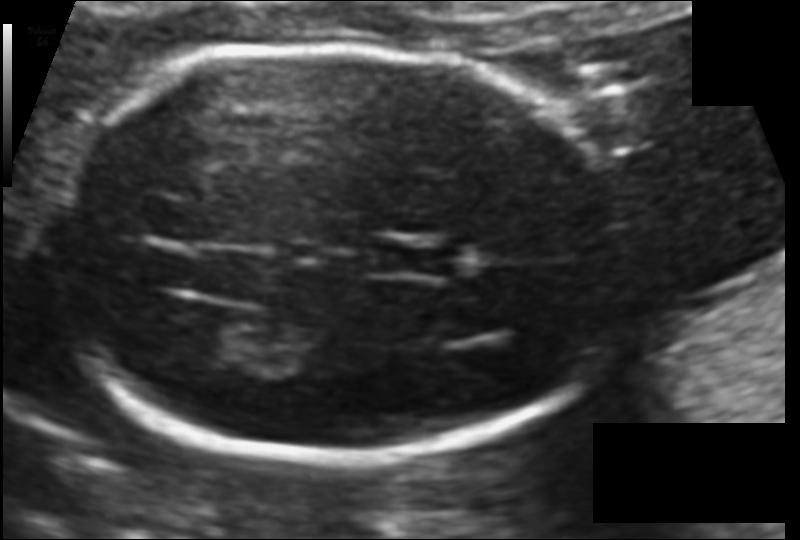
Fetal head ultrasound. Image width: 78.8 mm. Locate the cavum septum pellucidum.

CSP: [383,242,456,278]